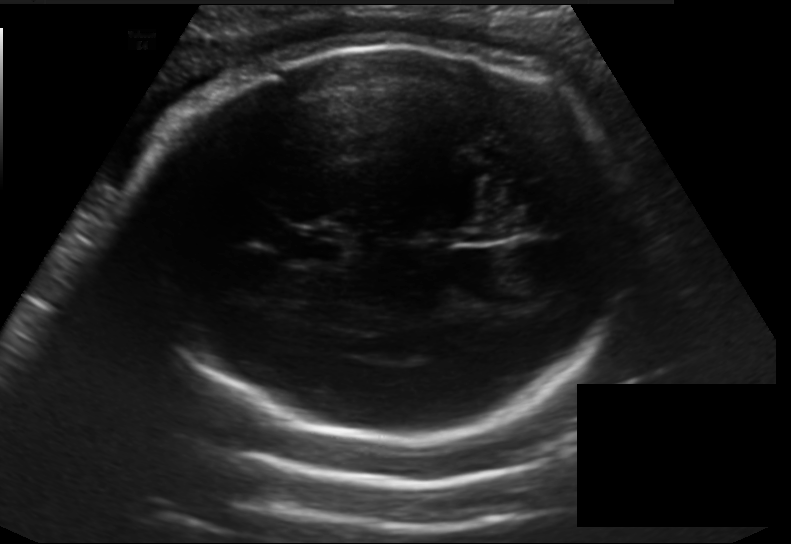
What is the fetal head circumference? Image width is 156.8 mm.

292.4 mm